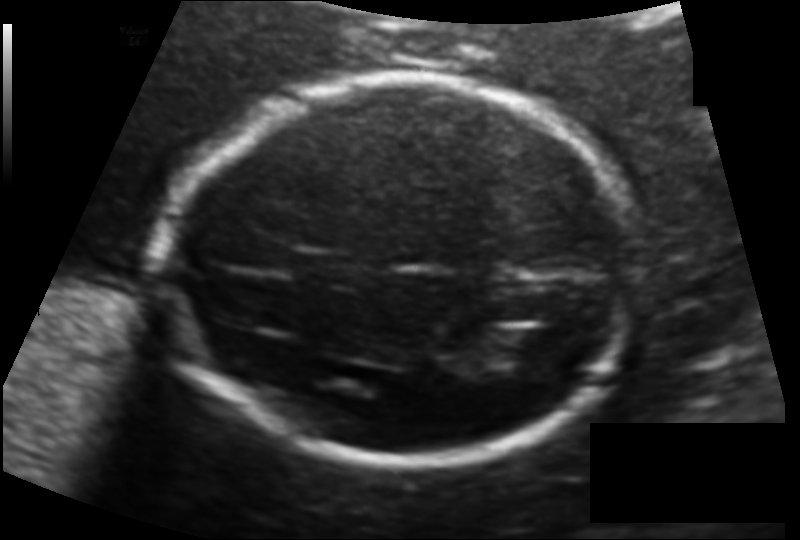
Measure the fetal head circumference shown in this ultrasound image. Image width: 98.0 mm.

Head circumference: 171.9 mm.